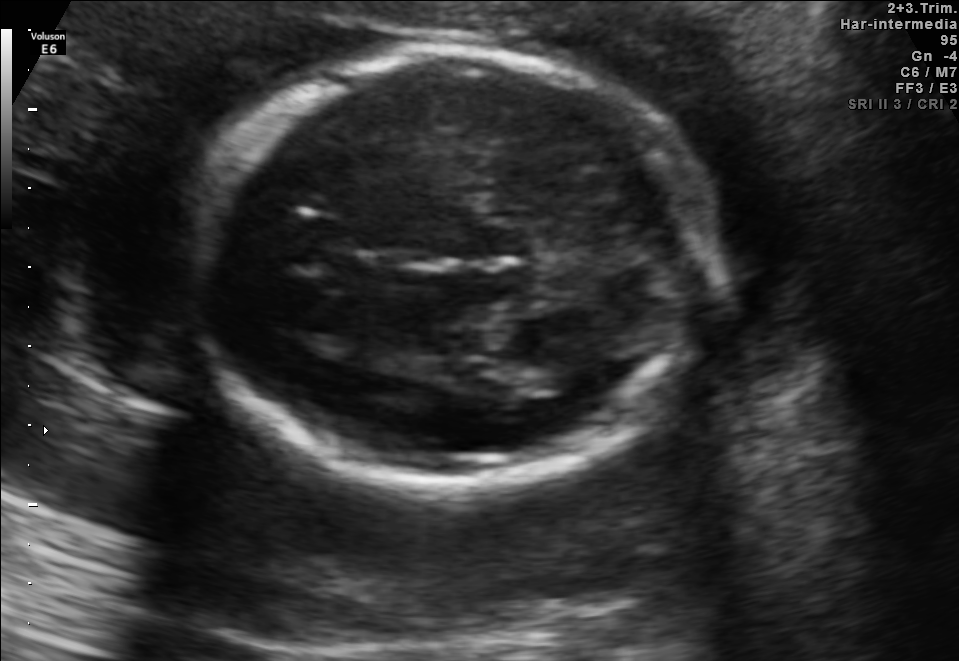
This is a 2D ultrasound frame. Does it show fetal abdomen, fetal brain, fetal femur, fetal thorax, maternal cervix, or other? If it's fetal brain and one of the three standard brain planes (trans-thalamic, trans-cerebellum, trans-ventricular), name which.

Fetal brain (trans-thalamic plane)